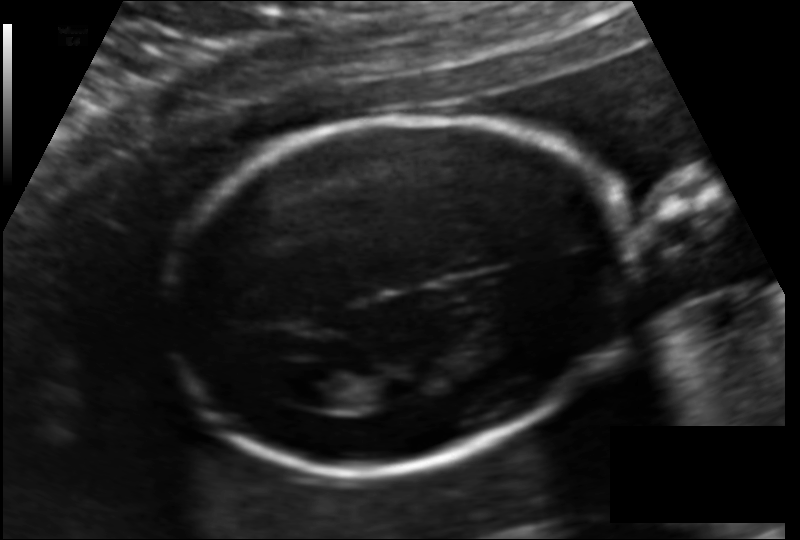
Fetal head ultrasound. Image width: 101.5 mm. Locate the fetal head and, if visible, the cavum septum pellucidum (CSP) and lateral ventricle (LV). Give bounding boxes as [x1,y1,x2,y2].

Head: [161,117,634,469]
Lateral ventricle: [287,367,352,410]